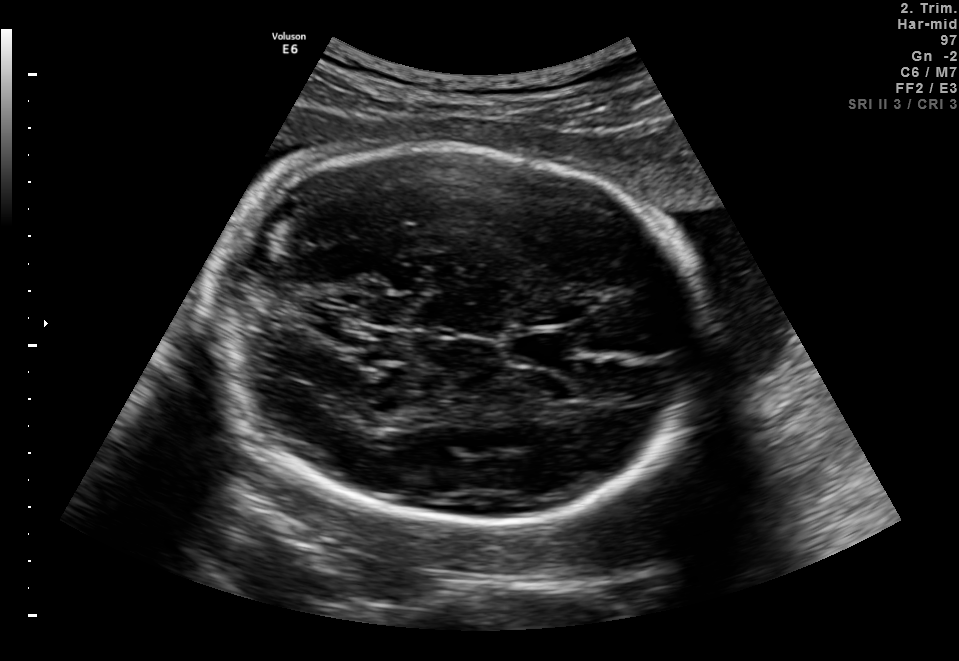
Fetal brain, trans-thalamic plane. Locate the fetal head.

Head: [214,145,719,530]